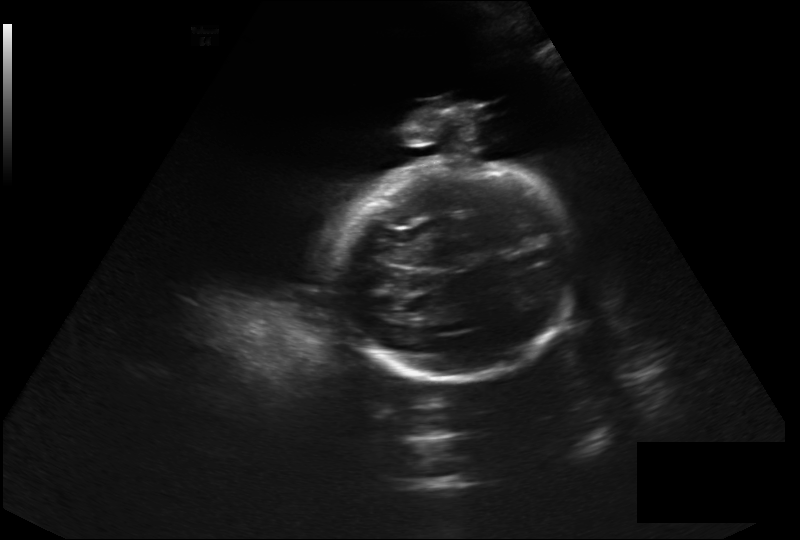
Estimate the fetal head circumference from this 2D ultrasound. Image width: 261.1 mm.

Head circumference: 245.3 mm.